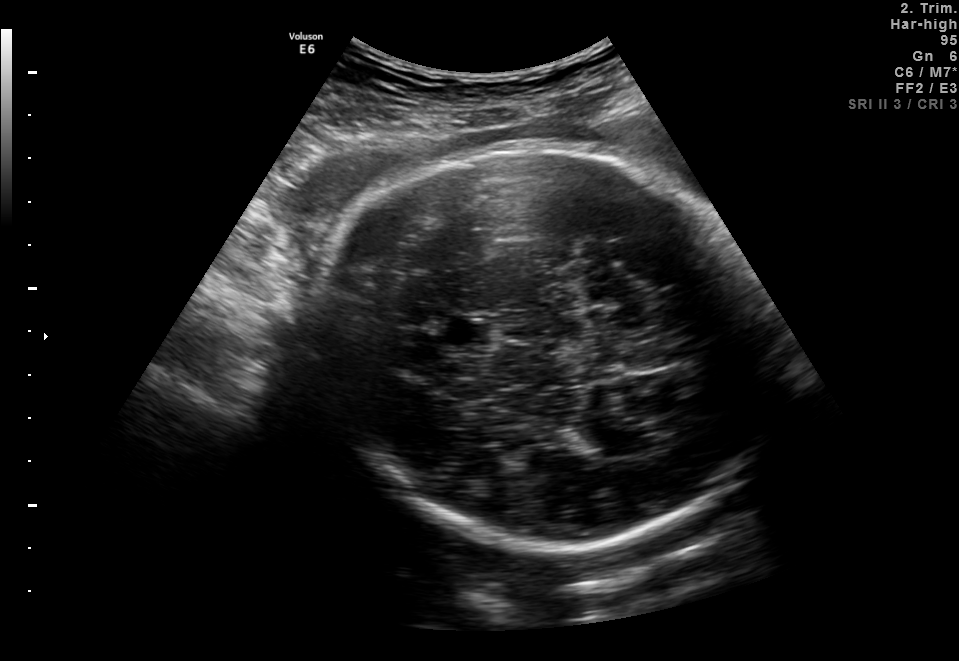
Fetal brain, trans-thalamic plane. Locate the lateral ventricle.

Lateral ventricle: [563,421,624,454]